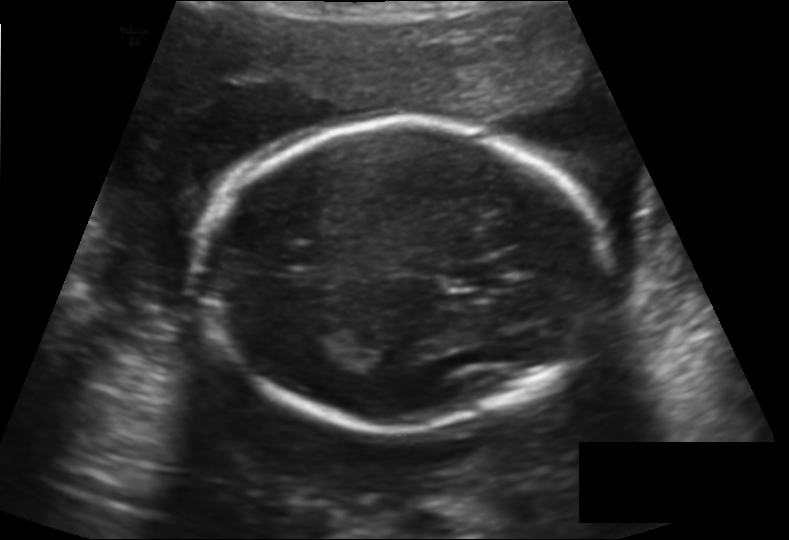
In this fetal head ultrasound, give the bounding box of the fetal head. Image width: 124.3 mm.

[207,119,601,431]